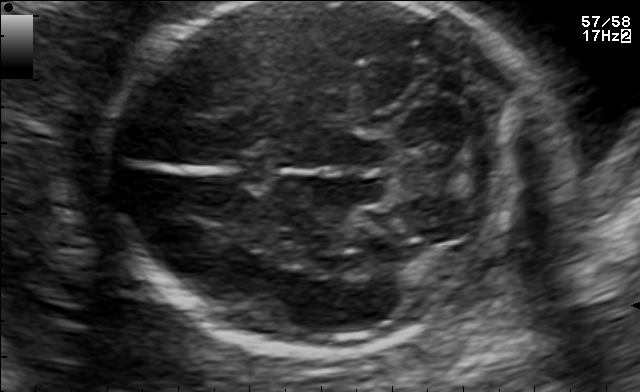
Fetal brain, trans-cerebellum plane. Locate the cavum septum pellucidum.

CSP: [227,153,279,185]